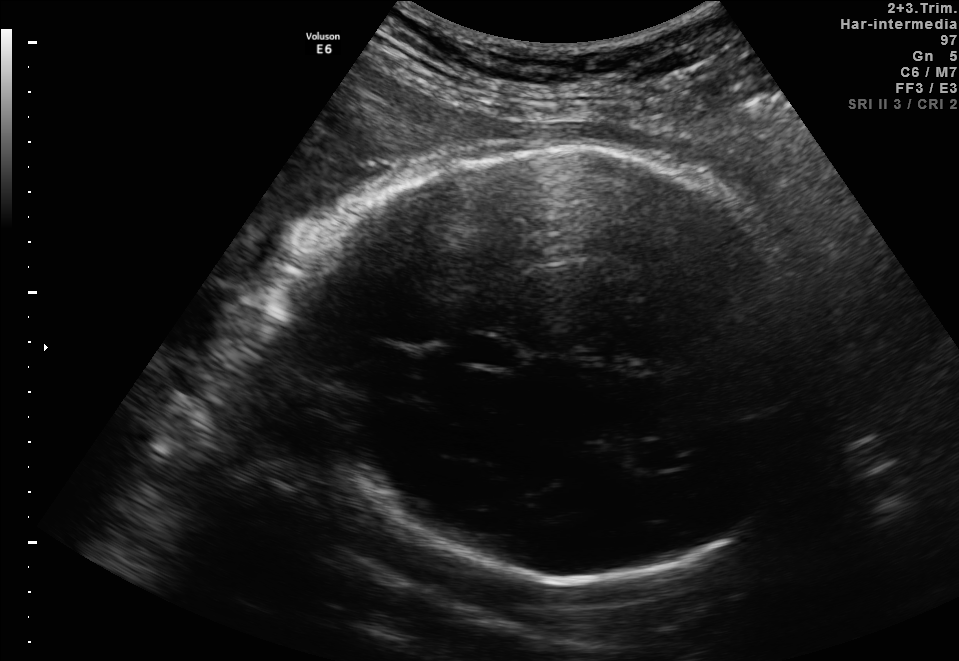
In this fetal brain, trans-thalamic plane, give bounding boxes for the head outline, cavum septum pellucidum (CSP), and lateral ventricle (LV), where visible.

Head: [276,144,841,581]
CSP: [461,334,511,369]
Lateral ventricle: [633,438,685,473]